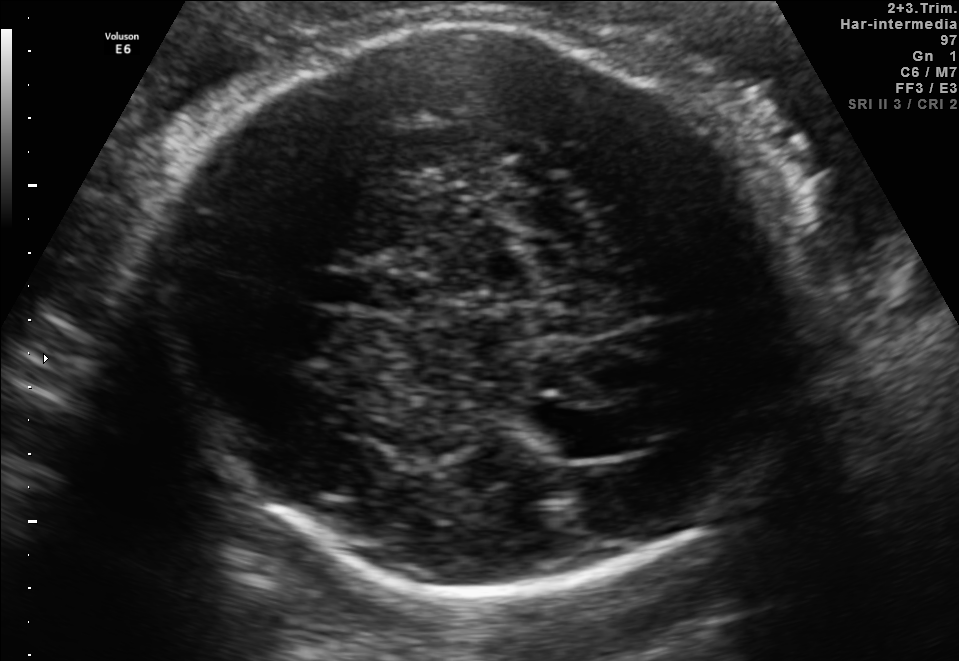
In this fetal brain, trans-thalamic plane, give the bounding box of the cavum septum pellucidum.

[318,268,403,313]